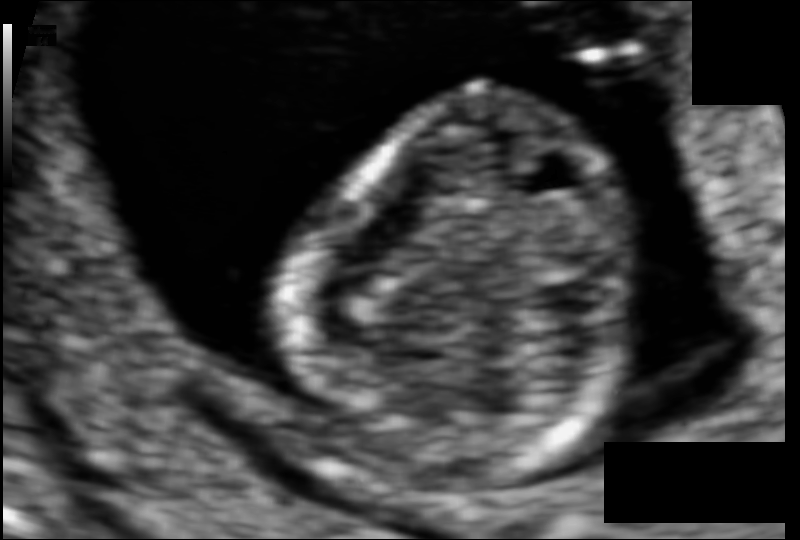
Fetal head ultrasound. Image width: 48.3 mm. Give [x1,y1,x2,y2] bounding boxes for each visible structure among: fetal head, CSP, LV.

Head: [301,97,646,482]